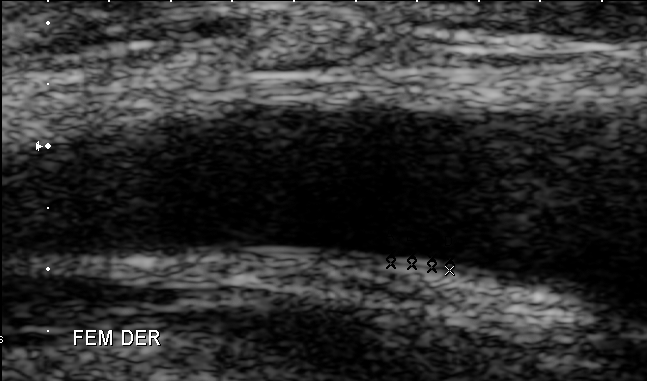
Which standard ultrasound plane is shown: fetal abdomen, fetal brain, fetal femur, fetal thorax, maternal cervix, or other? If it's fetal brain and one of the three standard brain planes (trans-thalamic, trans-cerebellum, trans-ventricular), name which.

Other